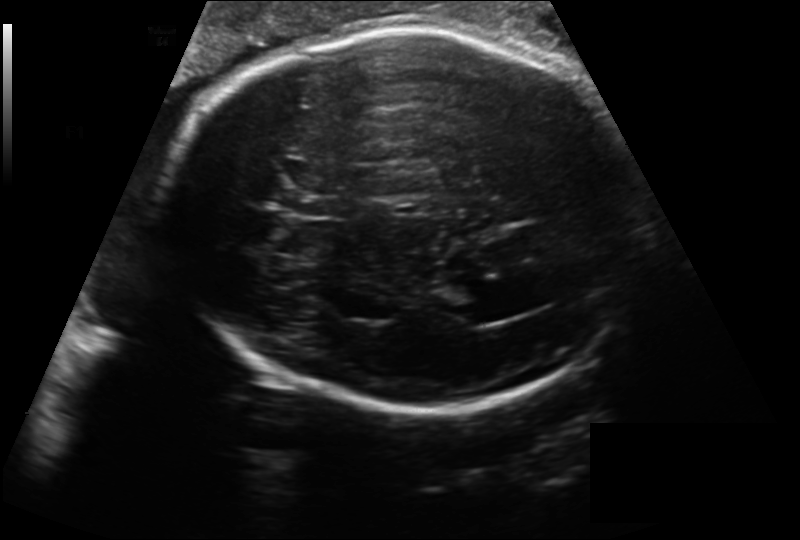
Measure the fetal head circumference shown in this ultrasound image. Image width: 174.3 mm.

Head circumference: 296.4 mm.